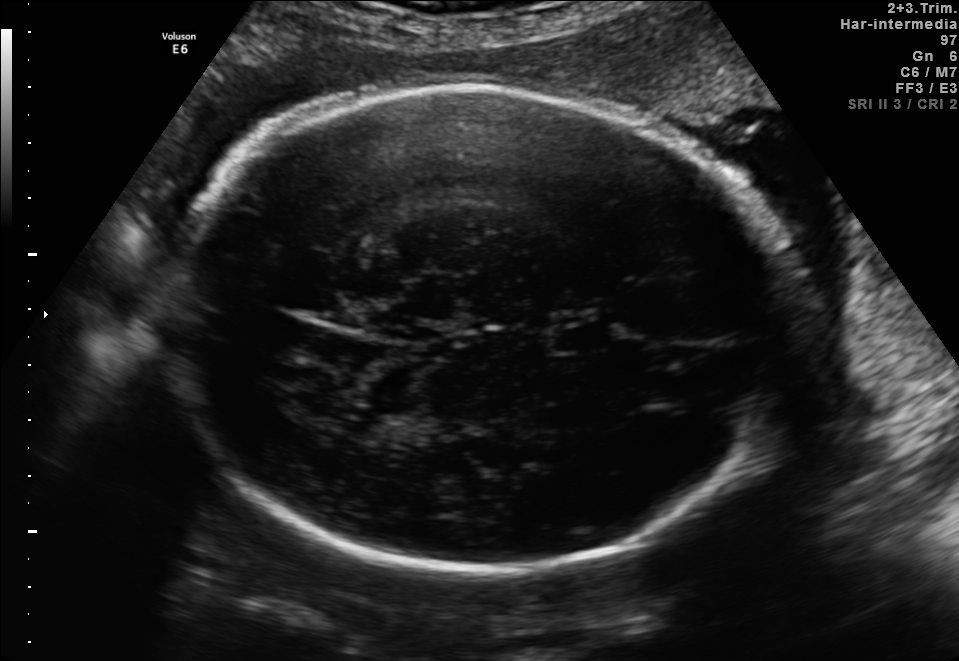
In this fetal brain, trans-thalamic plane, give the bounding box of the fetal head.

[174,84,801,575]